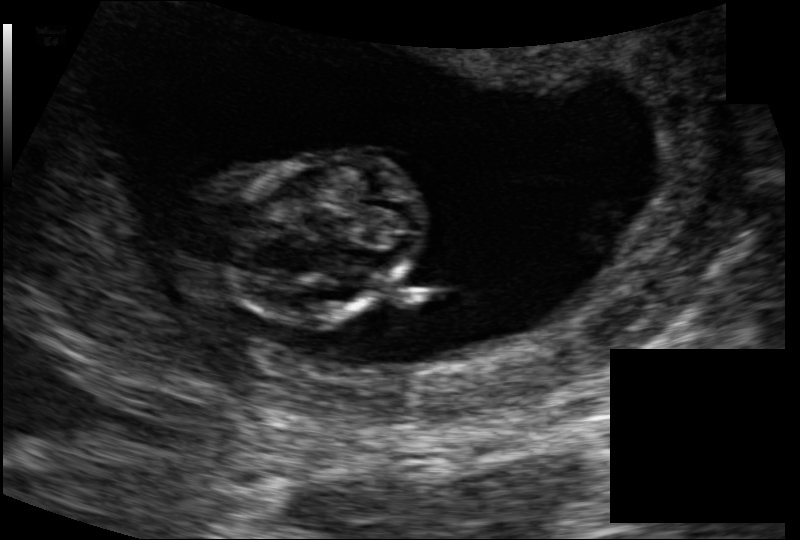
Estimate the fetal head circumference from this 2D ultrasound. Image width: 92.7 mm.

Head circumference: 69.8 mm.